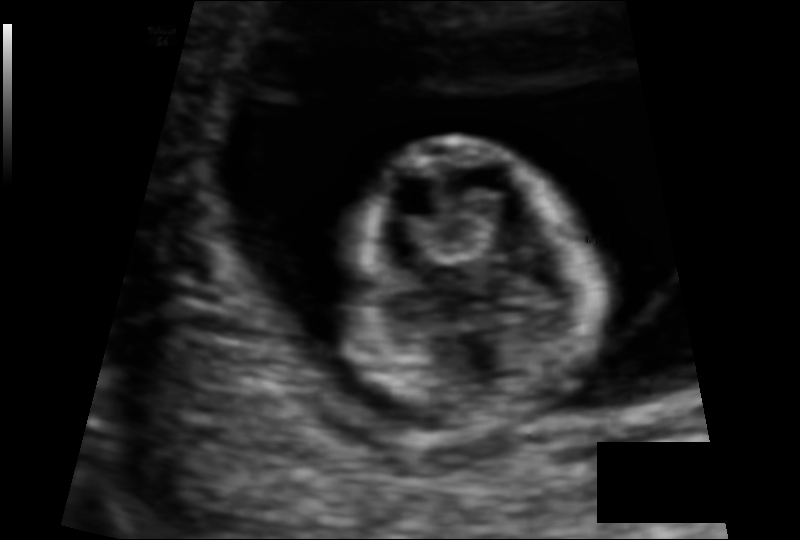
What is the fetal head circumference? Image width is 70.2 mm.

72.1 mm